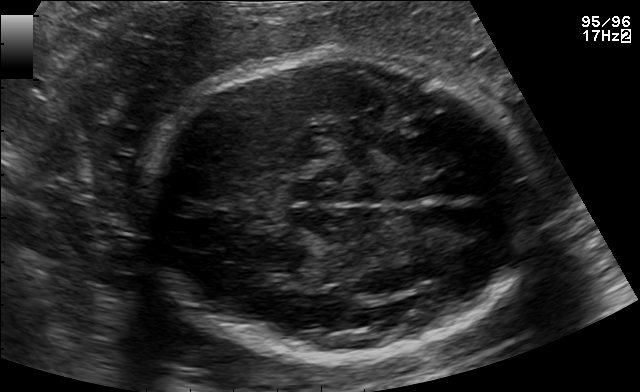
Fetal brain, trans-thalamic plane. Locate the fetal head and, if visible, the cavum septum pellucidum (CSP) and lateral ventricle (LV). Give bounding boxes as [x1,y1,x2,y2].

Head: [146,55,529,358]